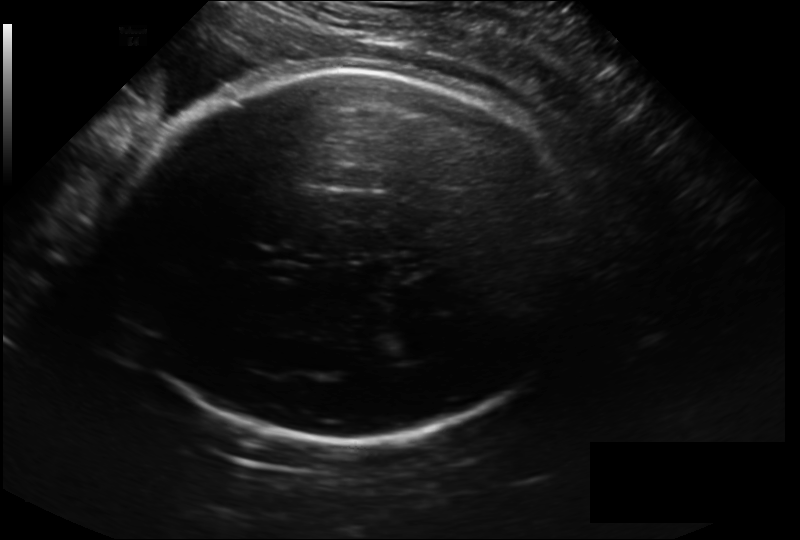
Estimate the fetal head circumference from this 2D ultrasound. Image width: 182.1 mm.

Head circumference: 311.8 mm.